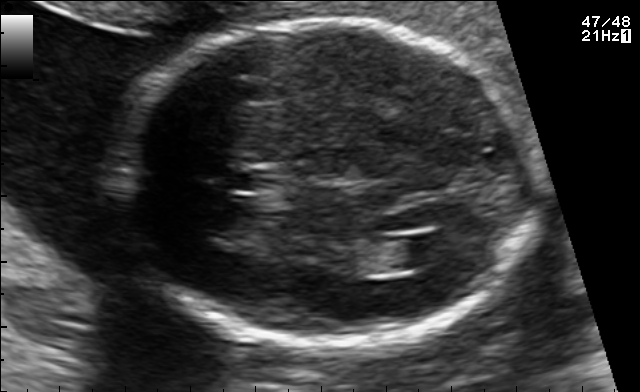
In this fetal brain, trans-ventricular plane, give the bounding box of the fetal head.

[109,15,545,353]